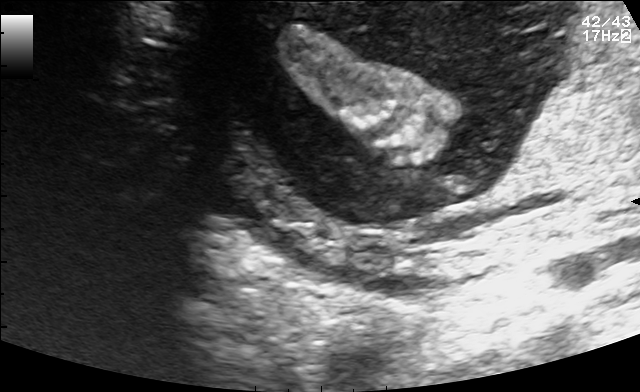
This is a 2D ultrasound frame. Does it show fetal abdomen, fetal brain, fetal femur, fetal thorax, maternal cervix, or other? If it's fetal brain and one of the three standard brain planes (trans-thalamic, trans-cerebellum, trans-ventricular), name which.

Other